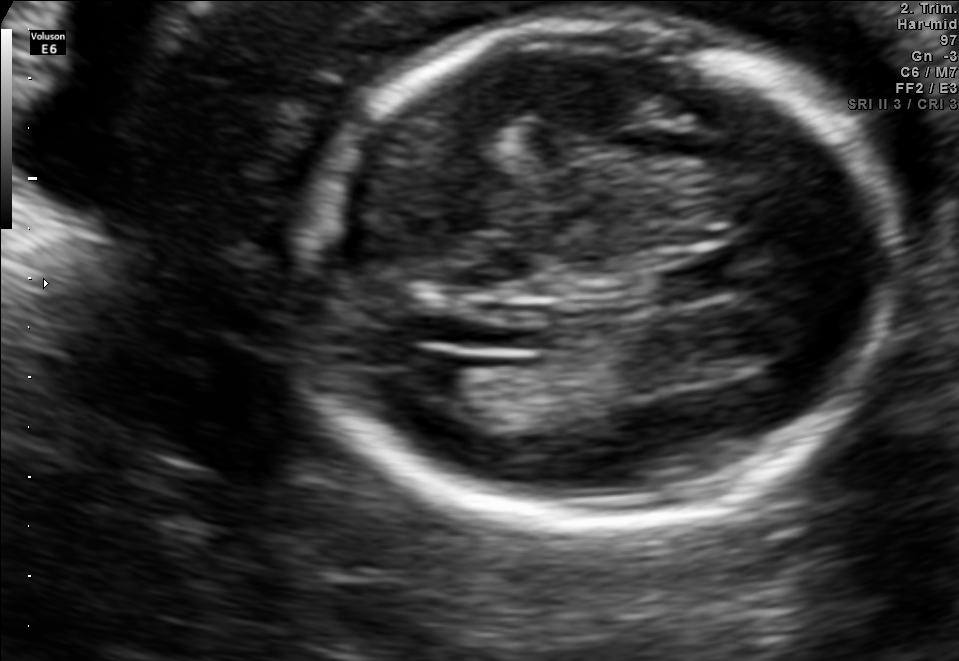
Fetal brain, trans-ventricular plane. Locate the cavum septum pellucidum.

CSP: [657,253,750,308]